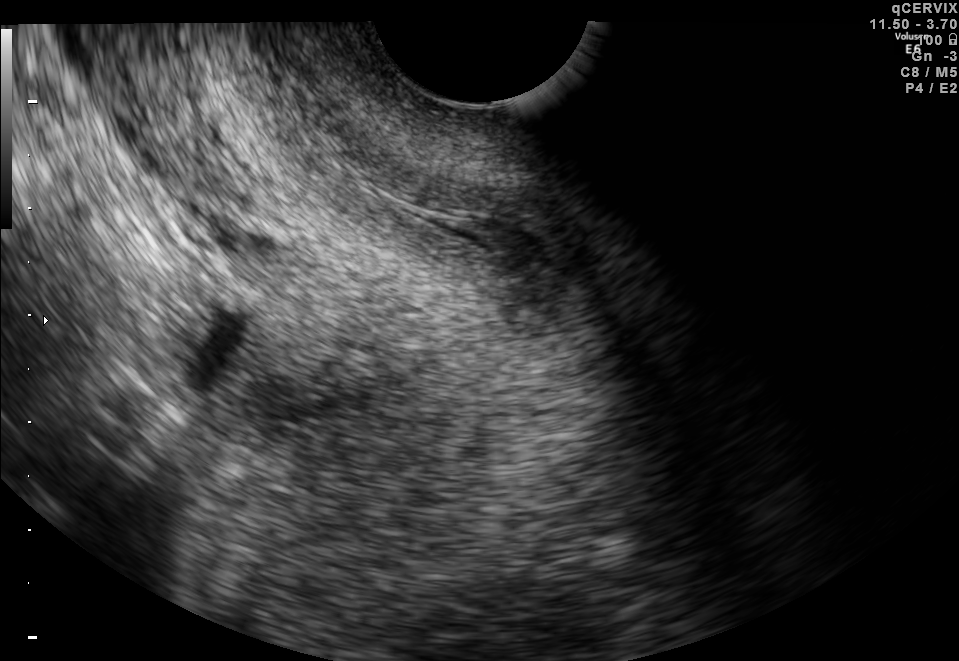
Identify the standard plane in this ultrasound image: fetal abdomen, fetal brain, fetal femur, fetal thorax, maternal cervix, or other. If it's fetal brain and one of the three standard brain planes (trans-thalamic, trans-cerebellum, trans-ventricular), name which.

Maternal cervix